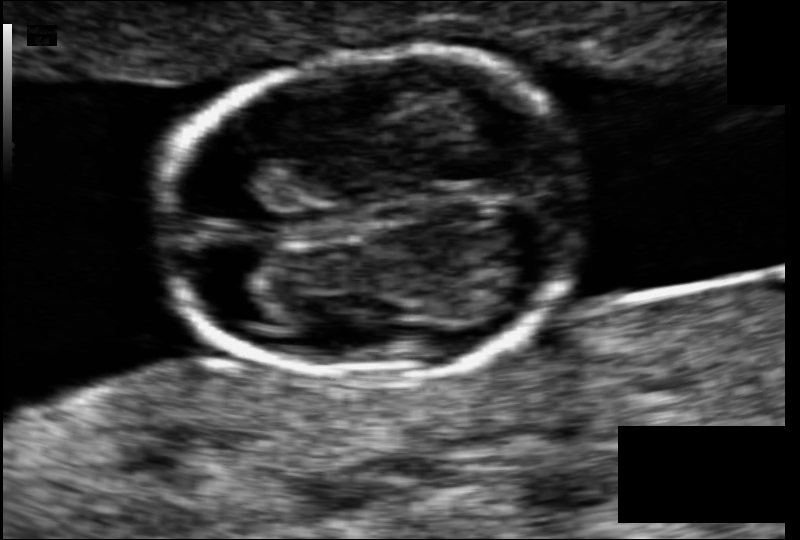
Estimate the fetal head circumference from this 2D ultrasound.

Head circumference: 77.2 mm (image width 50.6 mm).